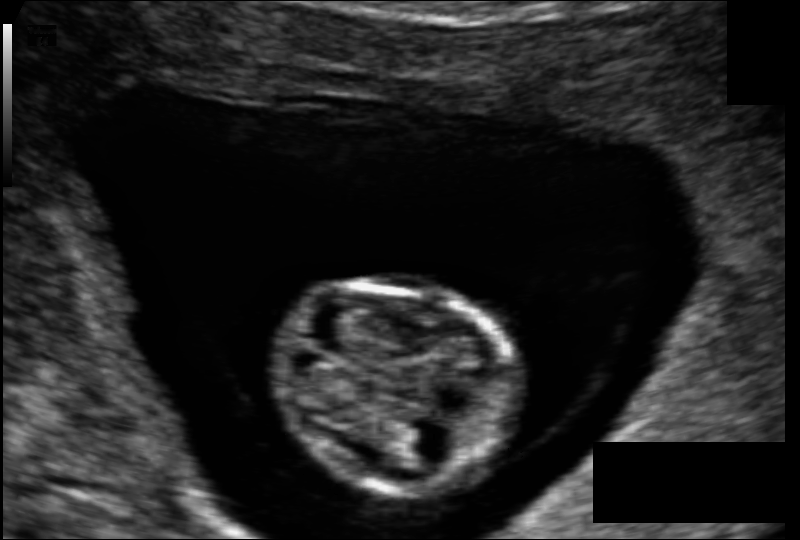
Fetal head ultrasound. Image width: 71.4 mm. Give [x1,y1,x2,y2] bounding boxes for each visible structure among: fetal head, CSP, LV.

Head: [275,285,520,490]